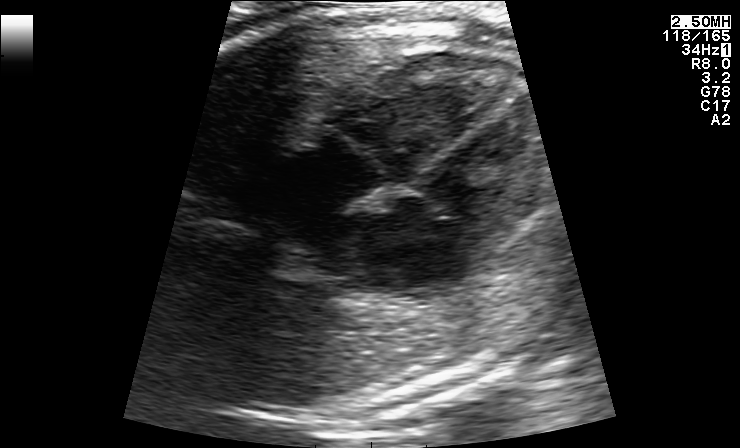
Classify this ultrasound image as one of these — fetal abdomen, fetal brain, fetal femur, fetal thorax, maternal cervix, or other. If it's fetal brain and one of the three standard brain planes (trans-thalamic, trans-cerebellum, trans-ventricular), name which.

Fetal thorax